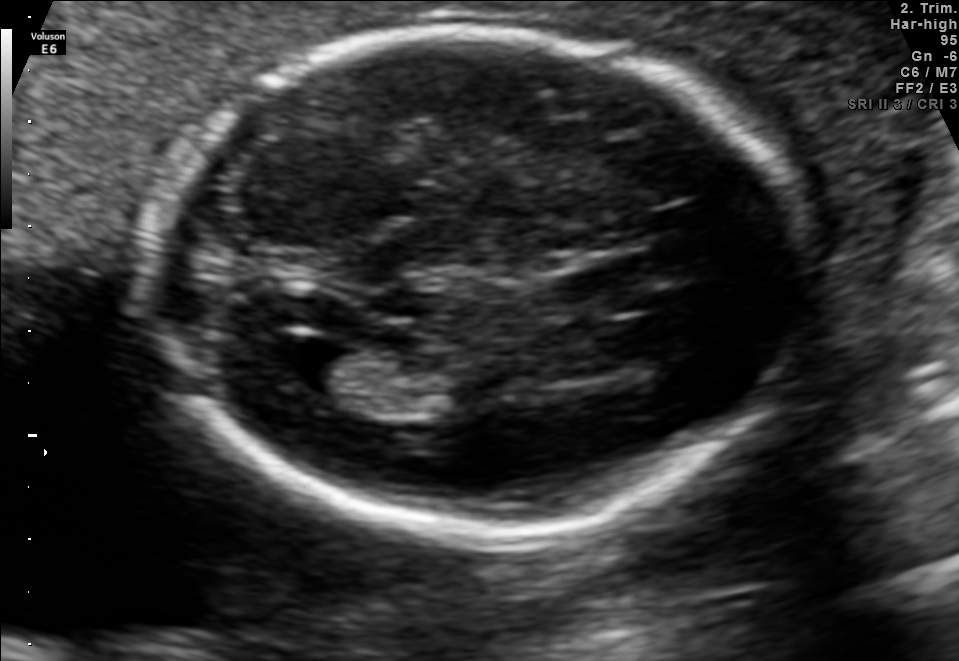
In this fetal brain, trans-ventricular plane, give the bounding box of the fetal head.

[146,23,813,542]